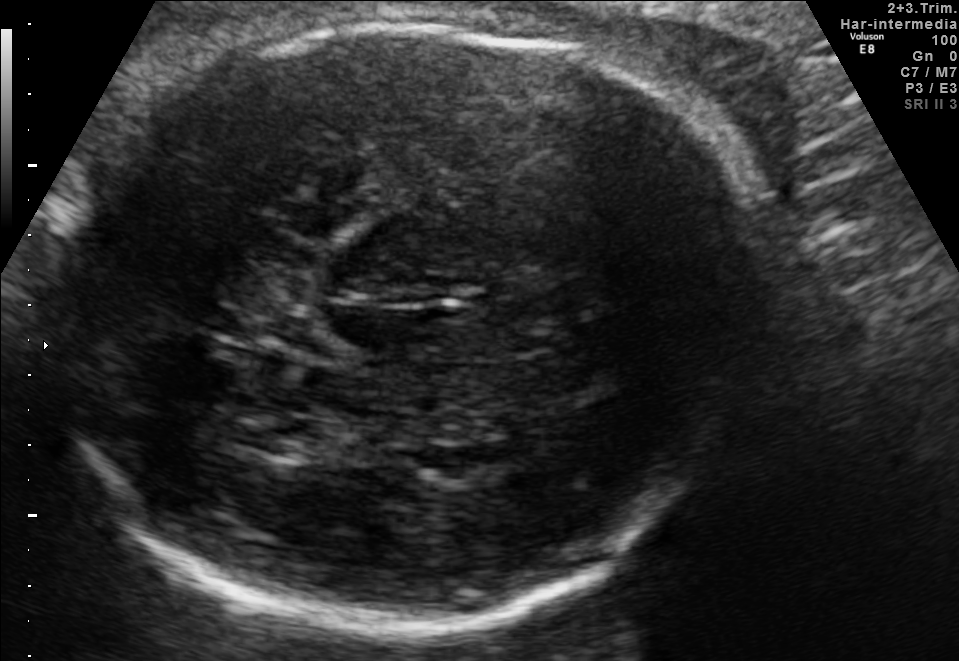
In this fetal brain, trans-thalamic plane, give the bounding box of the fetal head.

[49,21,766,626]